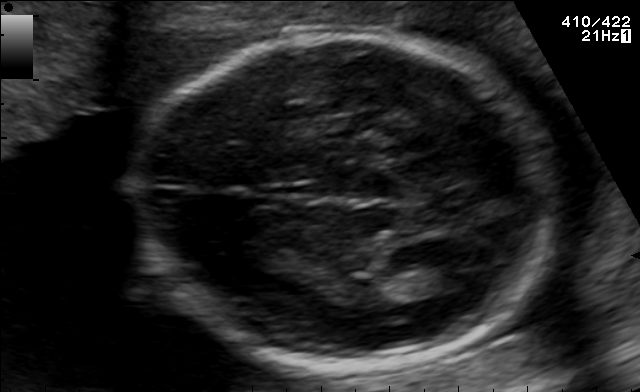
Fetal brain, trans-thalamic plane. Where is the fetal head?

Head bounding box: [130,34,559,366]